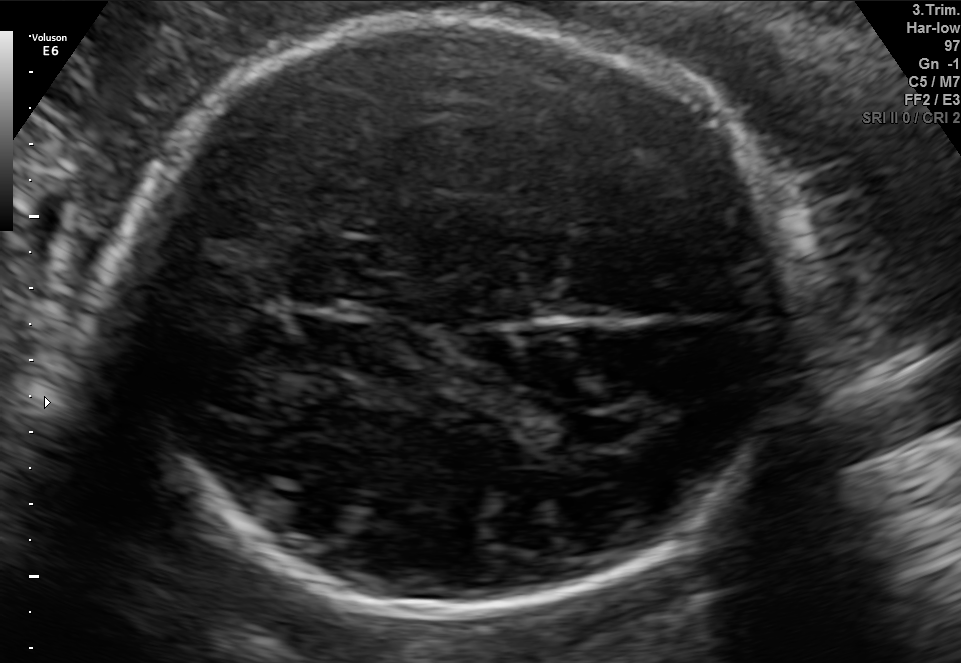
Fetal brain, trans-thalamic plane. Where is the fetal head?

Head bounding box: [131,14,800,627]